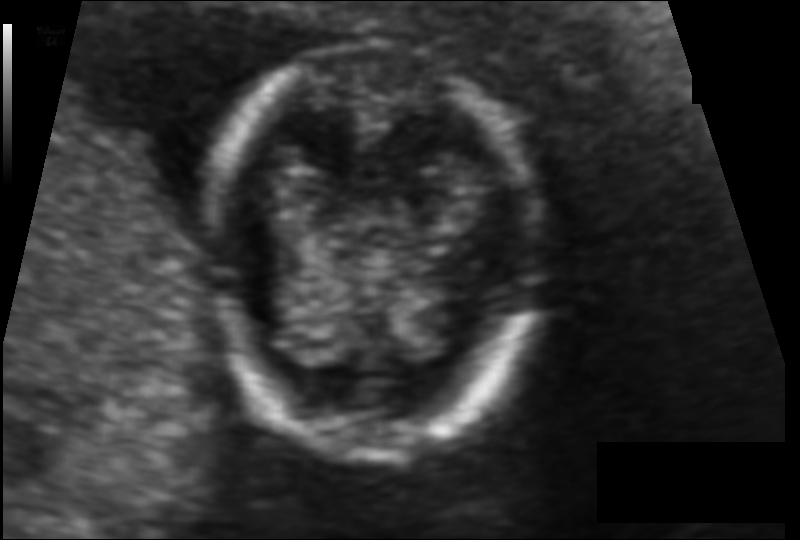
What is the fetal head circumference? Image width is 63.9 mm.

98.4 mm